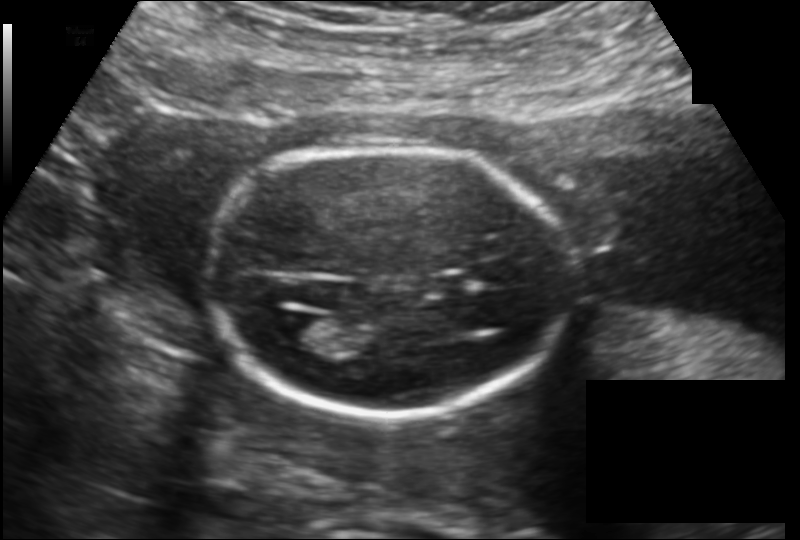
Measure the fetal head circumference shown in this ultrasound image. Image width: 119.1 mm.

Head circumference: 156.6 mm.